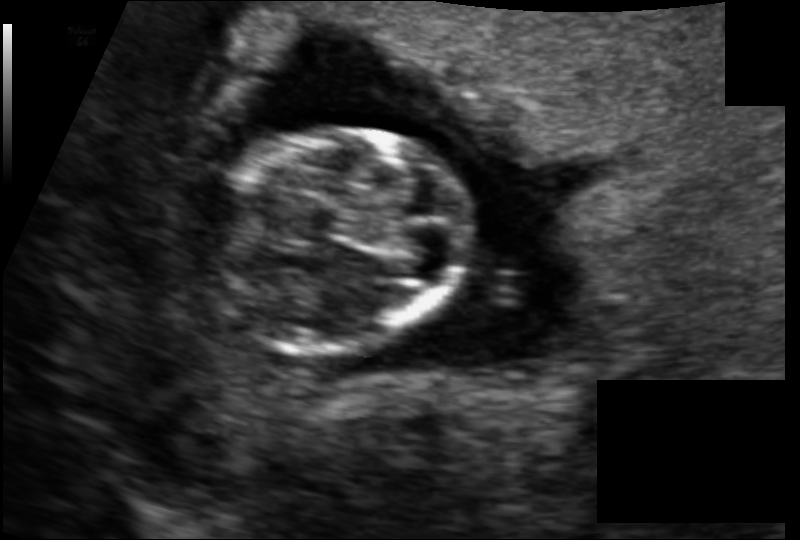
Estimate the fetal head circumference from this 2D ultrasound. Image width: 77.7 mm.

Head circumference: 75.9 mm.